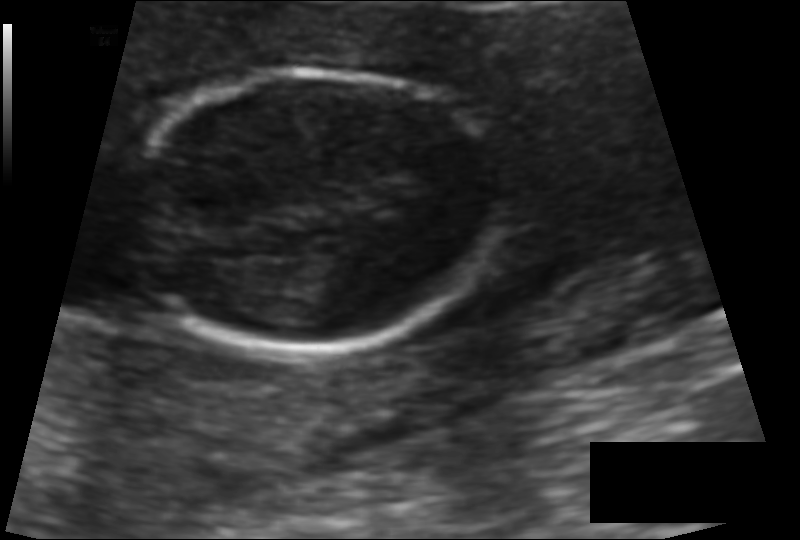
From this fetal ultrasound, estimate the head circumference (image width 75.9 mm).

Head circumference: 103.8 mm.